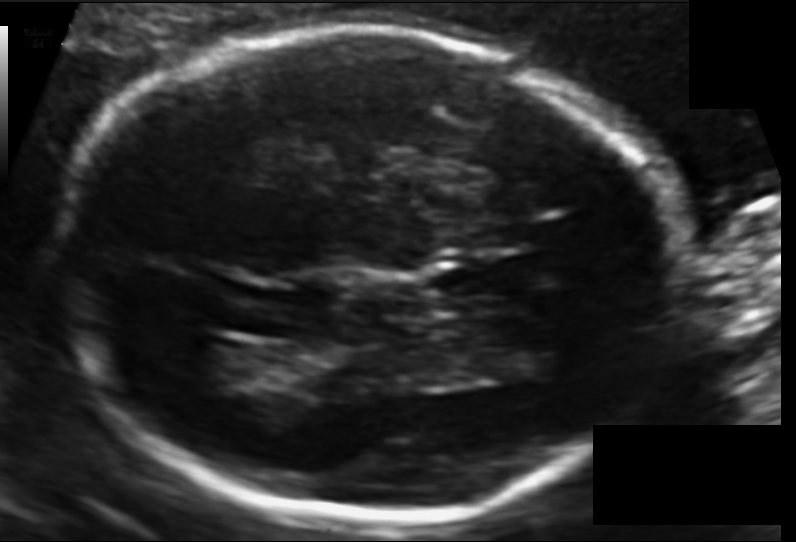
Fetal head ultrasound. Image width: 95.4 mm. Where is the cavum septum pellucidum?

CSP bounding box: [437,265,519,299]